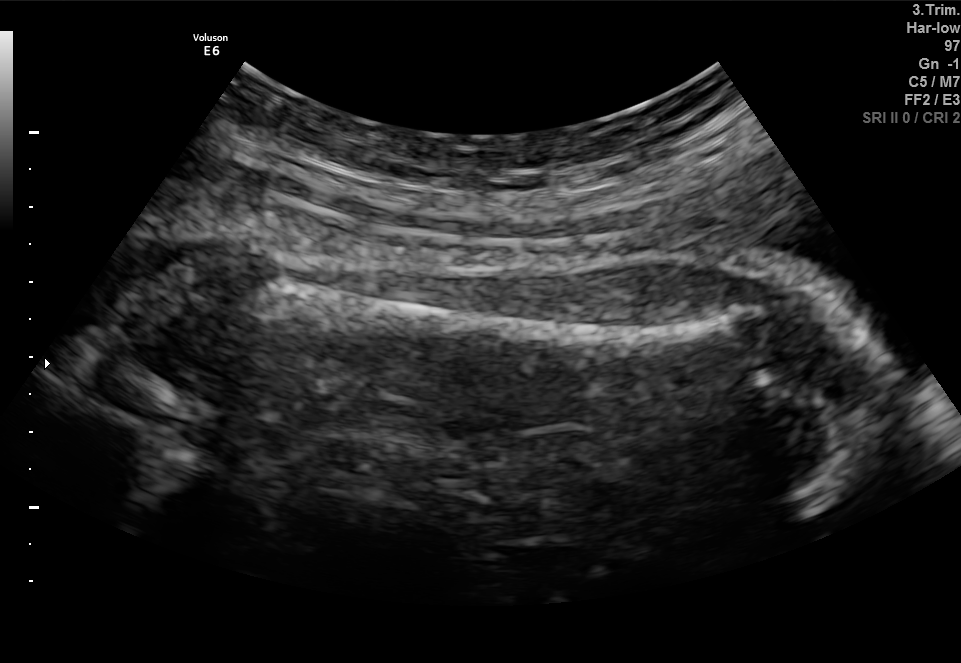
Which standard ultrasound plane is shown: fetal abdomen, fetal brain, fetal femur, fetal thorax, maternal cervix, or other? If it's fetal brain and one of the three standard brain planes (trans-thalamic, trans-cerebellum, trans-ventricular), name which.

Fetal femur